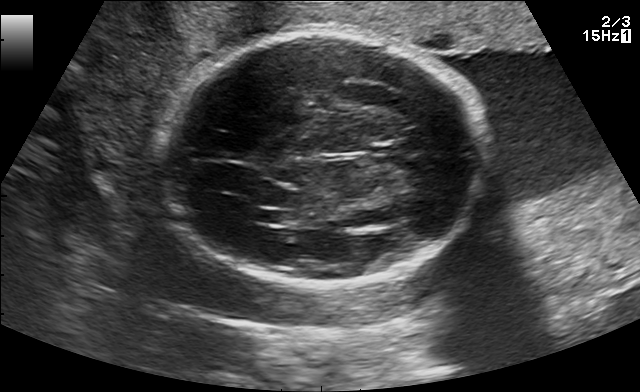
In this fetal brain, trans-thalamic plane, give the bounding box of the fetal head.

[160,34,484,285]